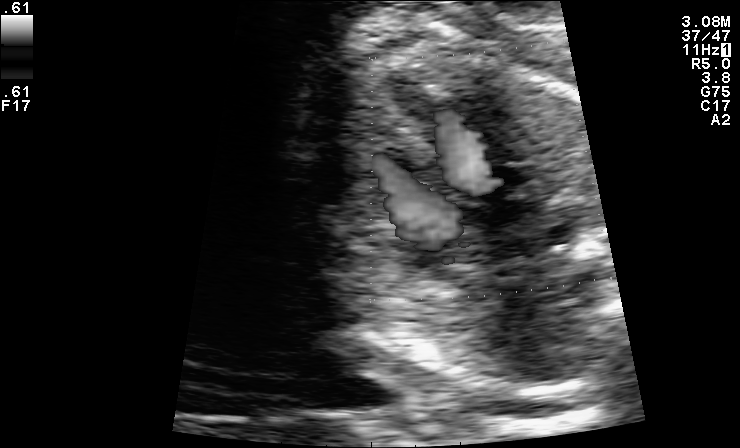
This is a 2D ultrasound frame. Does it show fetal abdomen, fetal brain, fetal femur, fetal thorax, maternal cervix, or other? If it's fetal brain and one of the three standard brain planes (trans-thalamic, trans-cerebellum, trans-ventricular), name which.

Other